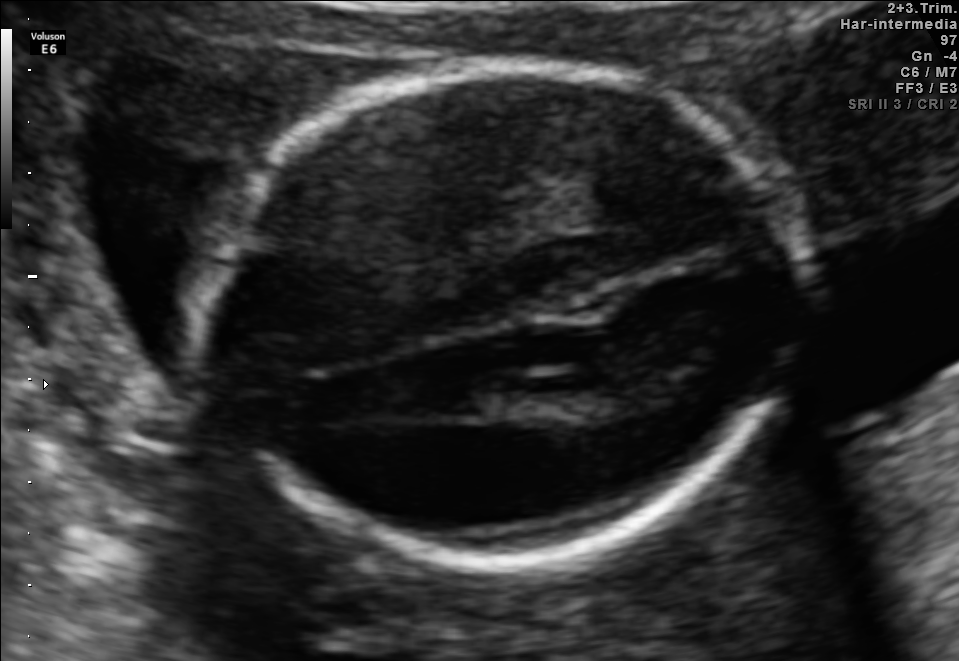
This is a 2D ultrasound frame. Does it show fetal abdomen, fetal brain, fetal femur, fetal thorax, maternal cervix, or other? If it's fetal brain and one of the three standard brain planes (trans-thalamic, trans-cerebellum, trans-ventricular), name which.

Fetal brain (trans-thalamic plane)